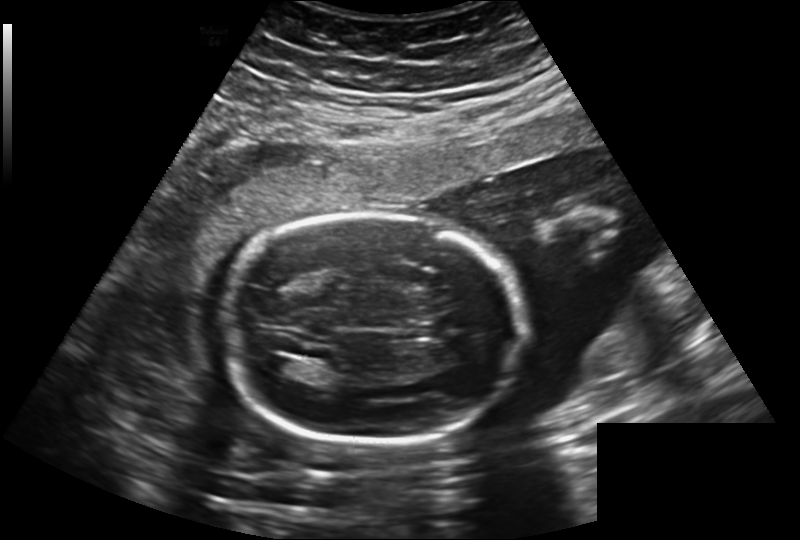
Fetal head ultrasound. Image width: 192.6 mm. Where is the lateral ventricle?

Lateral ventricle bounding box: [263,353,296,376]